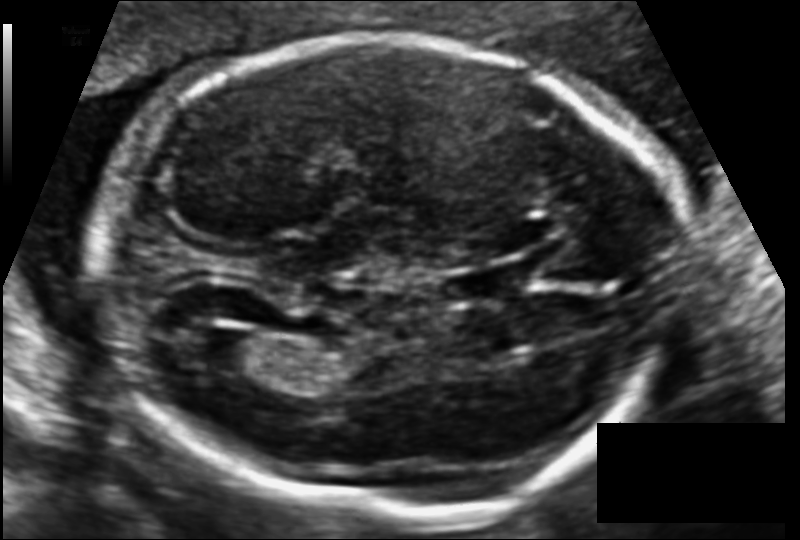
In this fetal head ultrasound, give the bounding box of the cavum septum pellucidum. Image width: 92.7 mm.

[434,261,523,313]